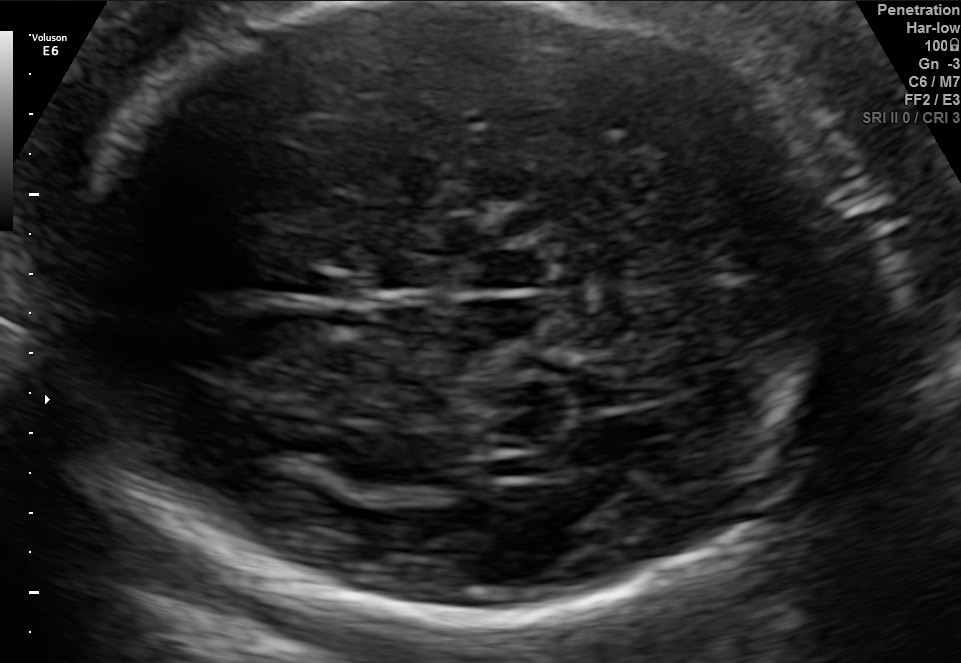
Which standard ultrasound plane is shown: fetal abdomen, fetal brain, fetal femur, fetal thorax, maternal cervix, or other? If it's fetal brain and one of the three standard brain planes (trans-thalamic, trans-cerebellum, trans-ventricular), name which.

Fetal brain (trans-thalamic plane)